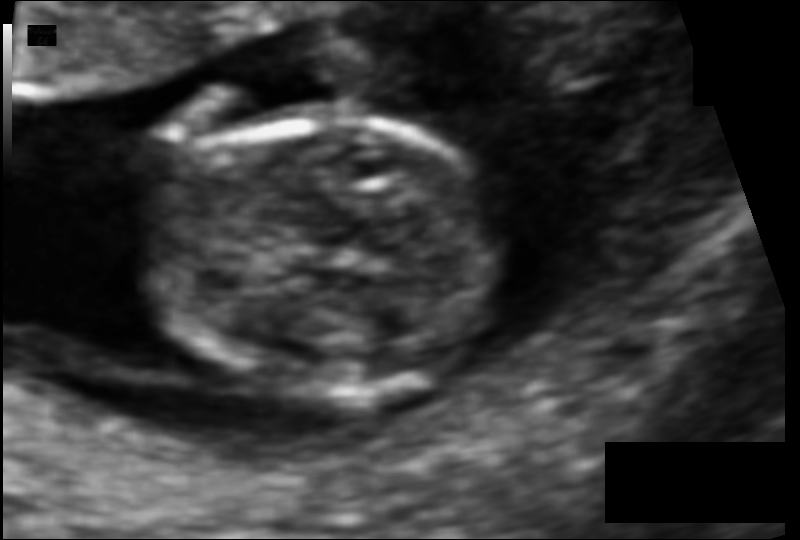
What is the fetal head circumference? Image width is 58.2 mm.

73.8 mm